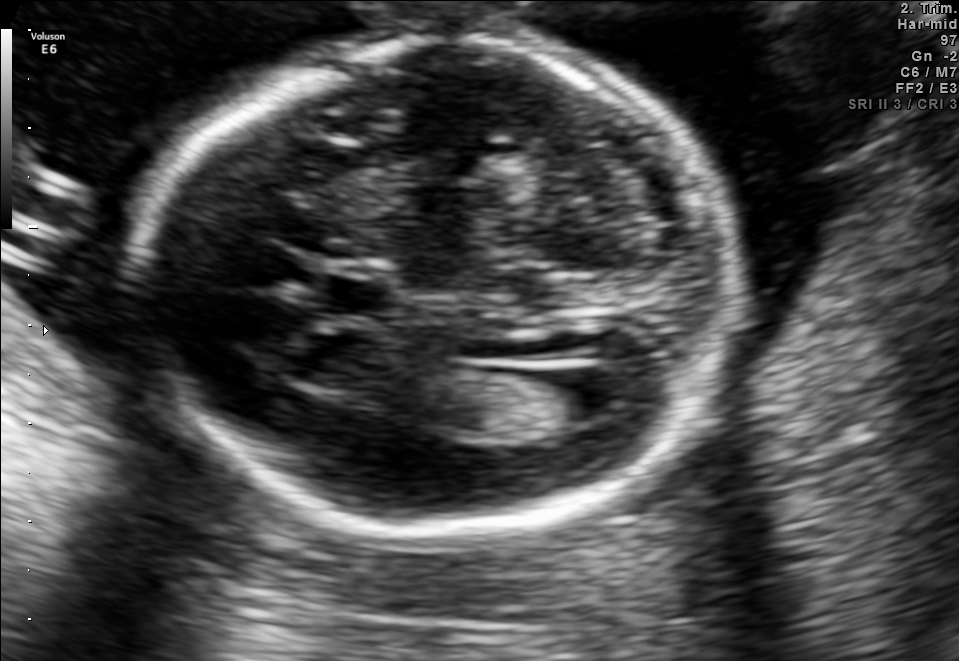
Fetal brain, trans-ventricular plane. Where is the cavum septum pellucidum?

CSP bounding box: [324,277,390,315]